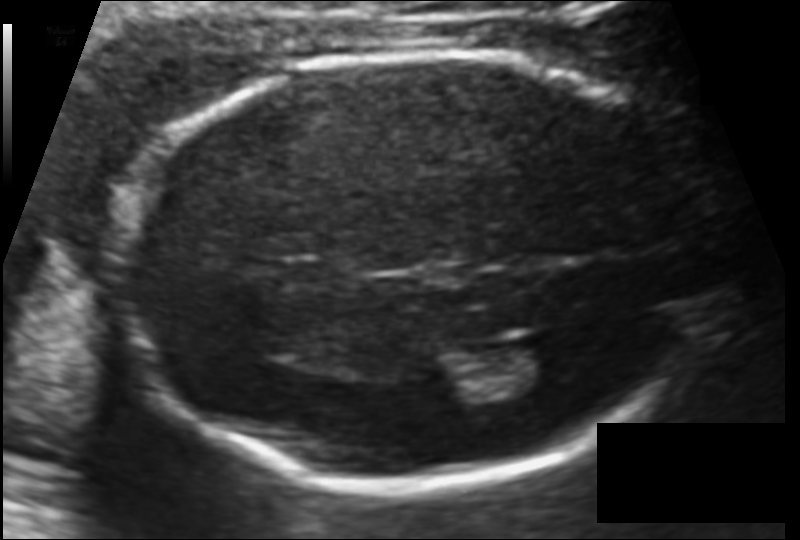
Estimate the fetal head circumference from this 2D ultrasound.

Head circumference: 190.9 mm (image width 91.0 mm).